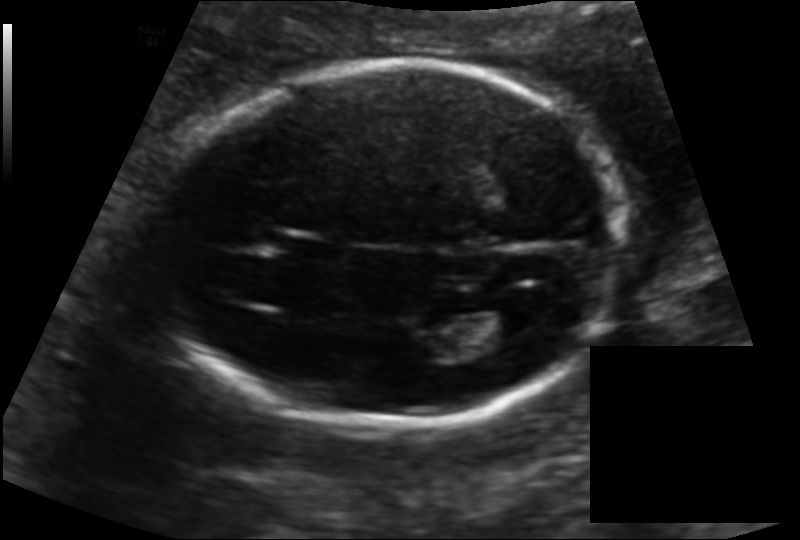
Estimate the fetal head circumference from this 2D ultrasound.

Head circumference: 186.9 mm (image width 110.8 mm).